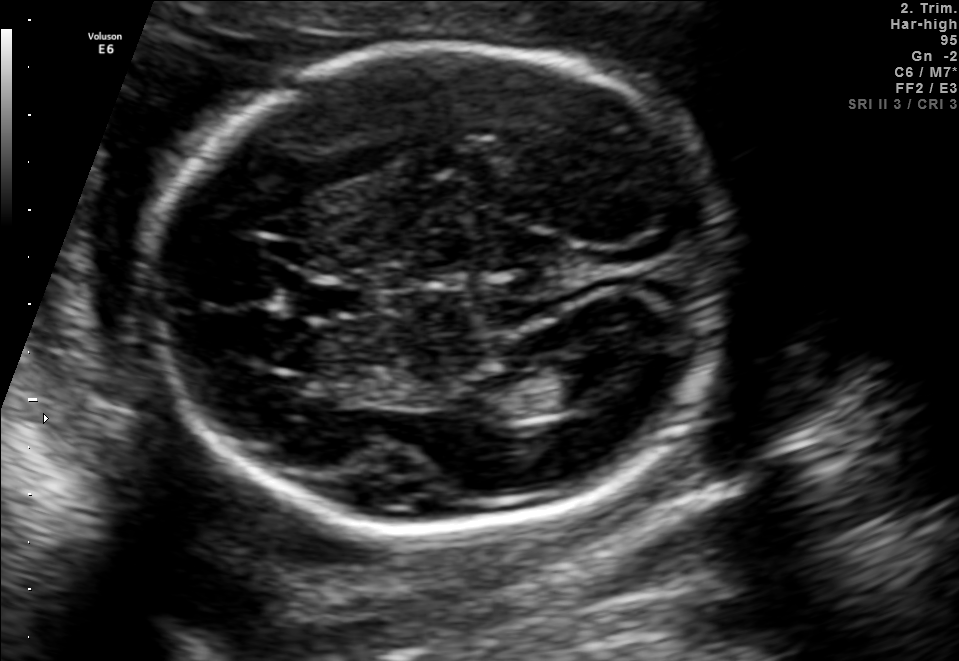
Fetal brain, trans-ventricular plane. Locate the fetal head.

Head: [135,37,742,540]